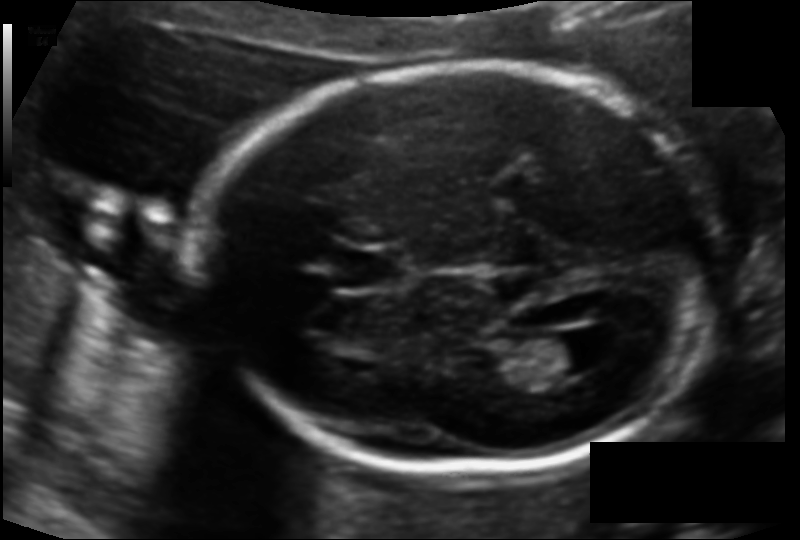
Measure the fetal head circumference shown in this ultrasound image. Image width: 94.2 mm.

Head circumference: 177.4 mm.